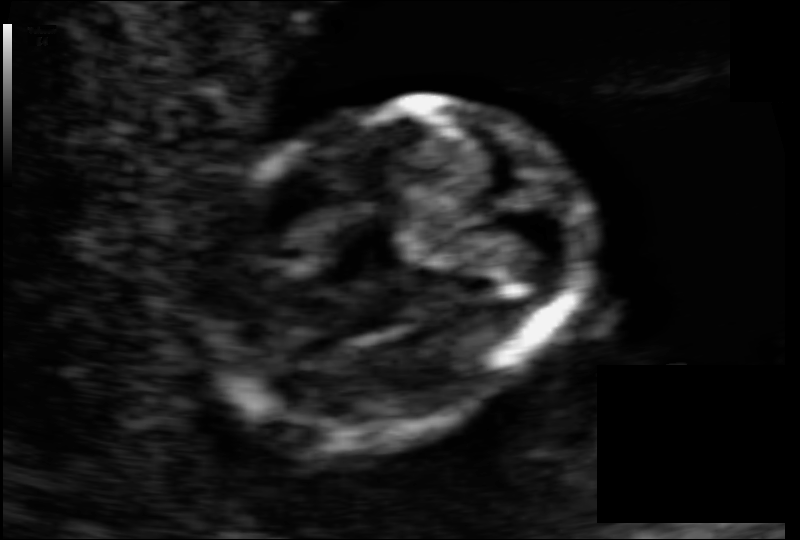
What is the fetal head circumference? Image width is 55.0 mm.

81.4 mm